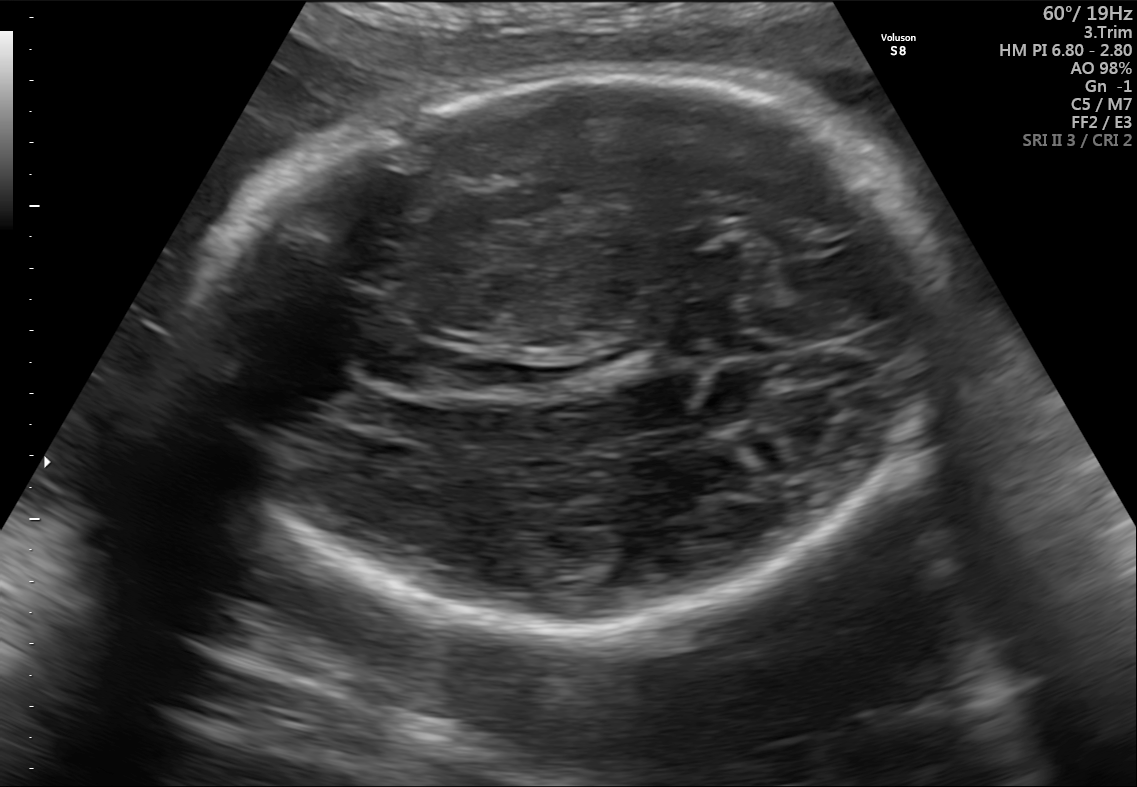
In this fetal brain, trans-thalamic plane, give bounding boxes for the head outline, cavum septum pellucidum (CSP), and lateral ventricle (LV), where visible.

Head: [219,79,953,639]